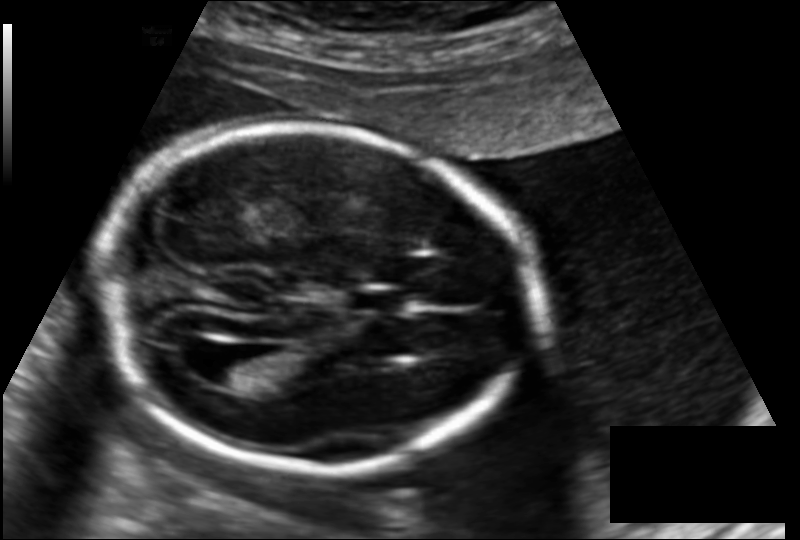
Measure the fetal head circumference shown in this ultrasound image. Image width: 115.9 mm.

Head circumference: 184.1 mm.